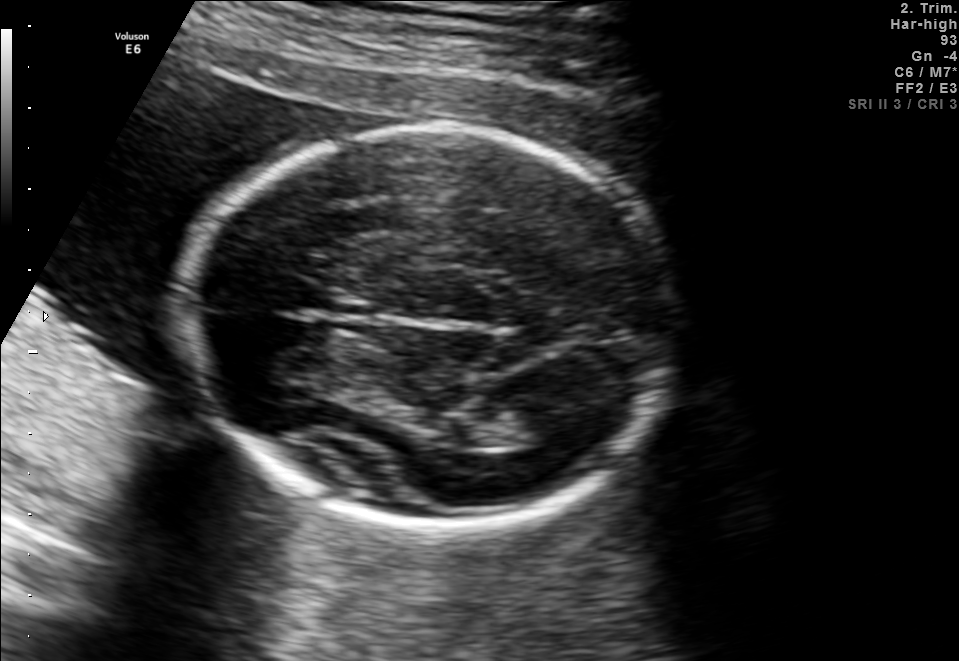
Classify this ultrasound image as one of these — fetal abdomen, fetal brain, fetal femur, fetal thorax, maternal cervix, or other. If it's fetal brain and one of the three standard brain planes (trans-thalamic, trans-cerebellum, trans-ventricular), name which.

Fetal brain (trans-thalamic plane)